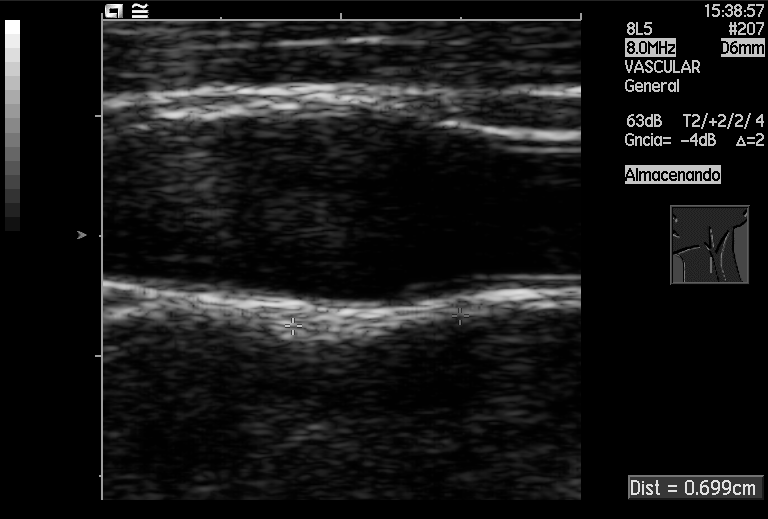
Which standard ultrasound plane is shown: fetal abdomen, fetal brain, fetal femur, fetal thorax, maternal cervix, or other? If it's fetal brain and one of the three standard brain planes (trans-thalamic, trans-cerebellum, trans-ventricular), name which.

Other